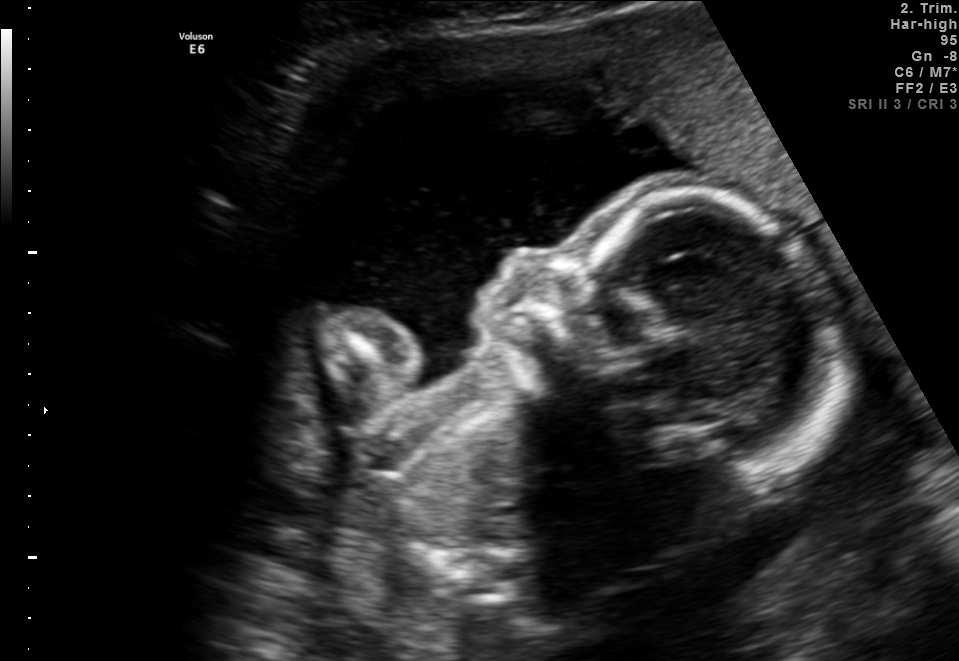
Identify the standard plane in this ultrasound image: fetal abdomen, fetal brain, fetal femur, fetal thorax, maternal cervix, or other. If it's fetal brain and one of the three standard brain planes (trans-thalamic, trans-cerebellum, trans-ventricular), name which.

Other